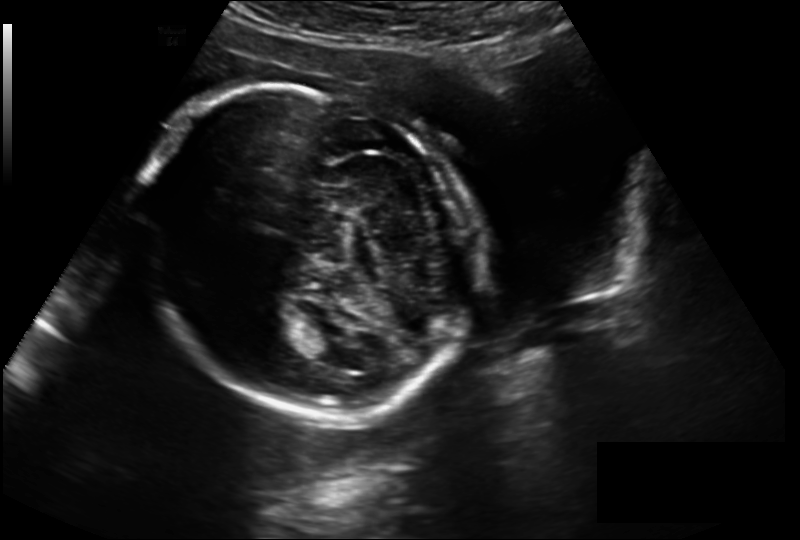
What is the fetal head circumference? Image width is 168.8 mm.

224.7 mm